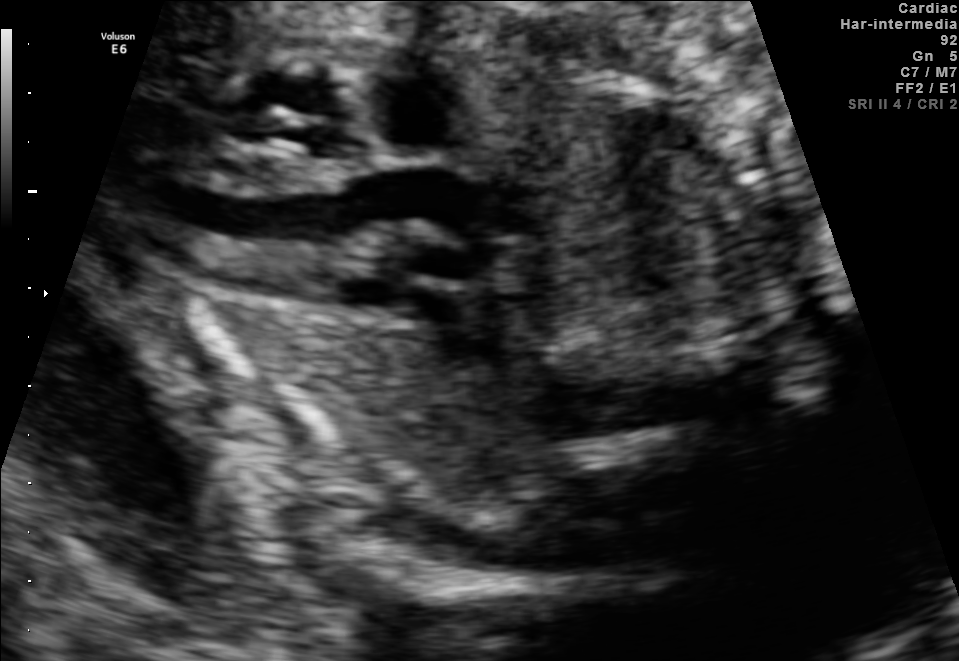
Which standard ultrasound plane is shown: fetal abdomen, fetal brain, fetal femur, fetal thorax, maternal cervix, or other? If it's fetal brain and one of the three standard brain planes (trans-thalamic, trans-cerebellum, trans-ventricular), name which.

Other